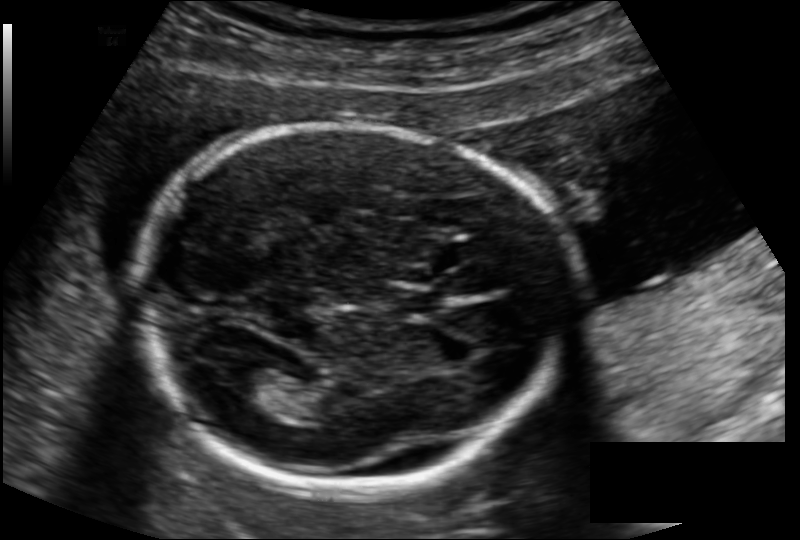
Fetal head ultrasound. Image width: 107.6 mm. Where is the fetal head?

Head bounding box: [141,122,562,492]